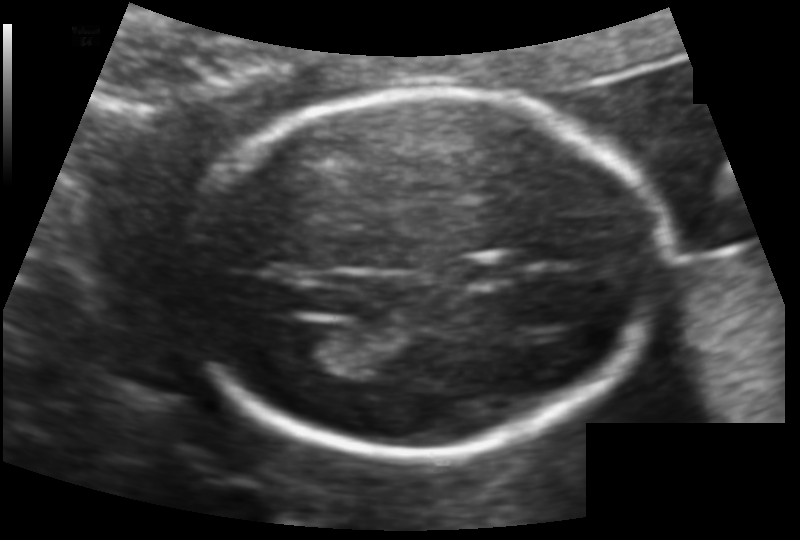
From this fetal ultrasound, estimate the head circumference (image width 90.1 mm).

Head circumference: 155.9 mm.